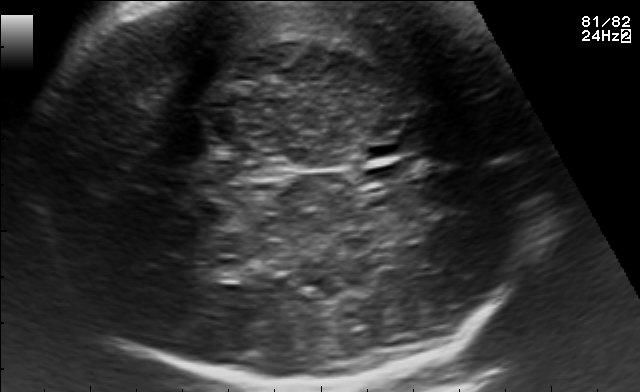
Fetal brain, trans-thalamic plane. Locate the fetal head.

Head: [26,3,546,388]